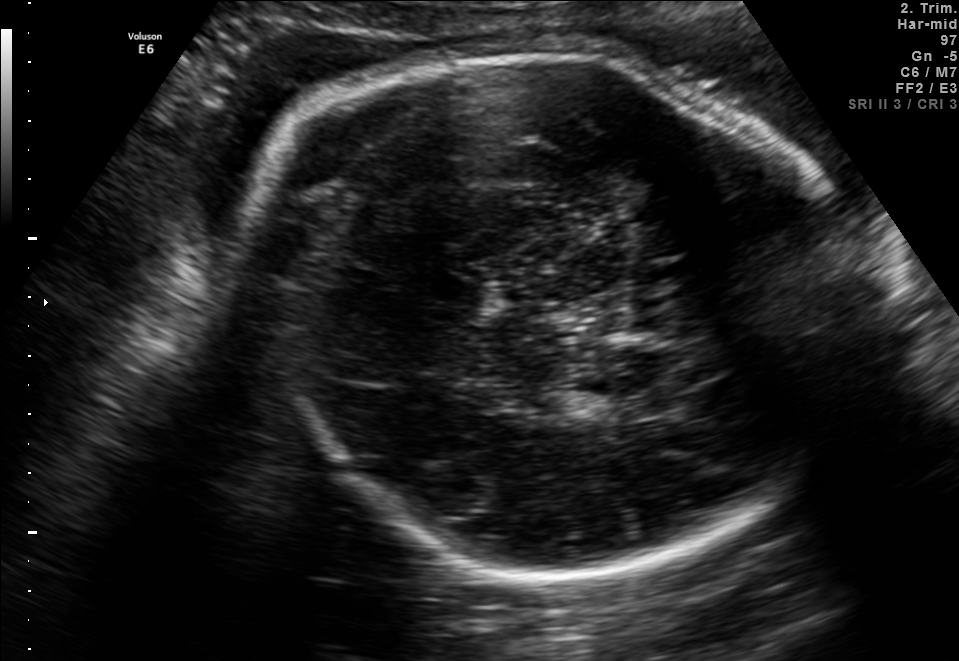
Fetal brain, trans-thalamic plane. Give [x1,y1,x2,y2] bounding boxes for each visible structure among: fetal head, CSP, LV.

Head: [247,45,830,576]